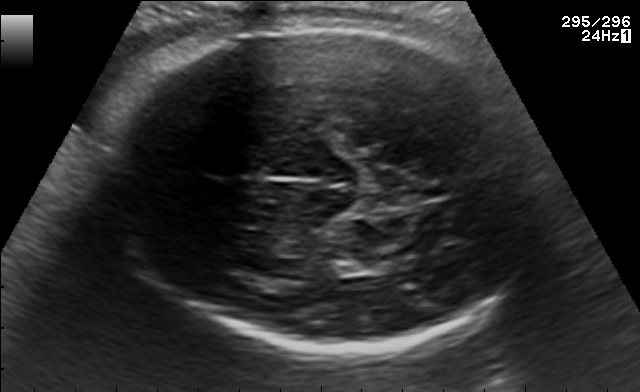
Fetal brain, trans-thalamic plane. Give [x1,y1,x2,y2] bounding boxes for each visible structure among: fetal head, CSP, LV.

Head: [111,23,542,355]